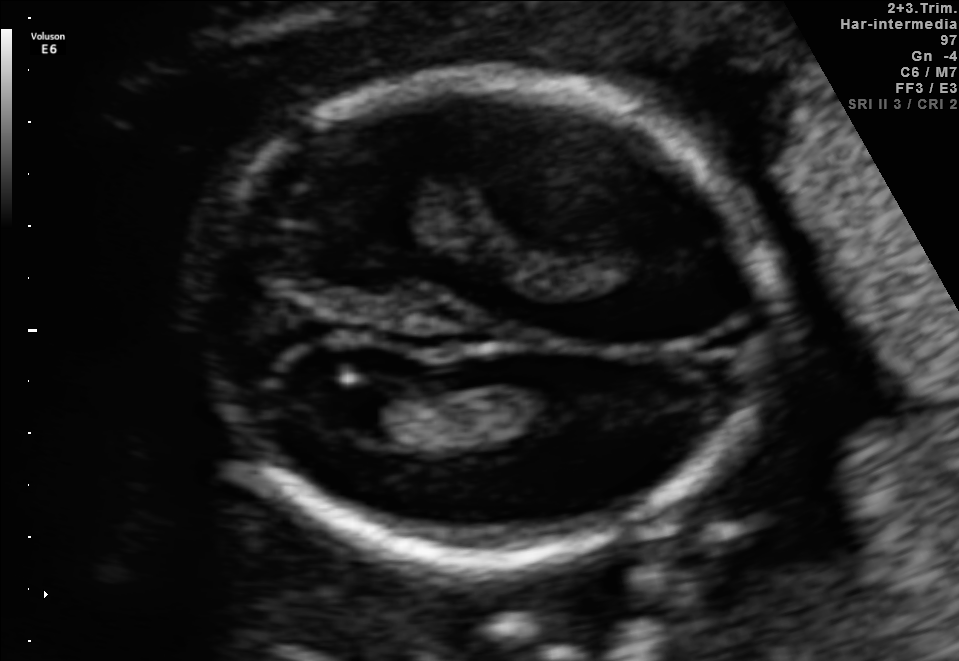
In this fetal brain, trans-ventricular plane, give the bounding box of the fetal head.

[176,66,793,575]